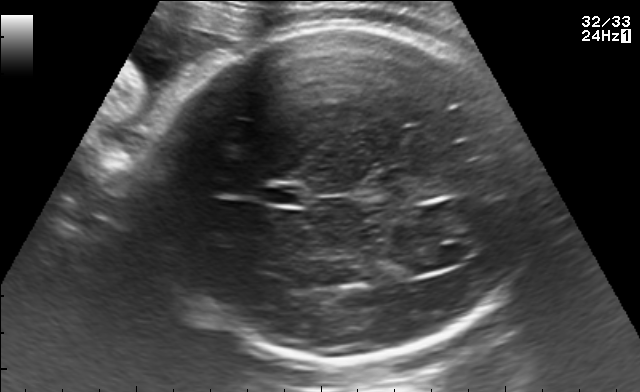
Fetal brain, trans-ventricular plane. Where is the cavum septum pellucidum?

CSP bounding box: [269,186,303,204]